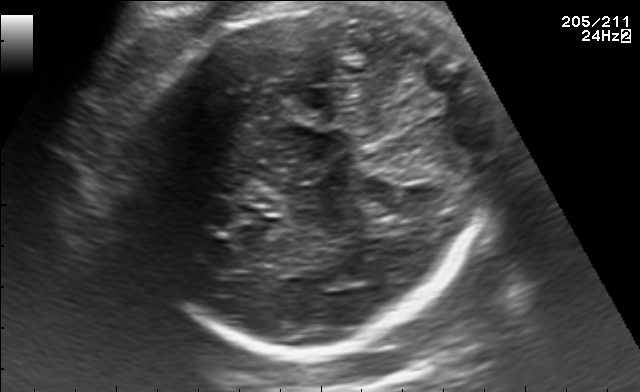
Which standard ultrasound plane is shown: fetal abdomen, fetal brain, fetal femur, fetal thorax, maternal cervix, or other? If it's fetal brain and one of the three standard brain planes (trans-thalamic, trans-cerebellum, trans-ventricular), name which.

Fetal brain (trans-thalamic plane)